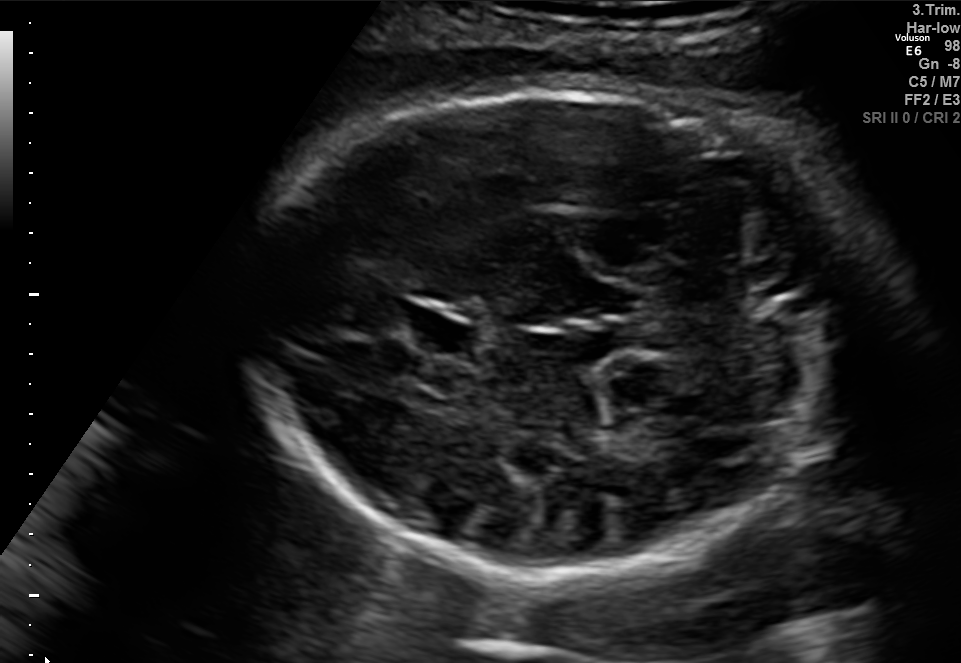
Fetal brain, trans-cerebellum plane. Locate the cavum septum pellucidum.

CSP: [391,296,480,364]